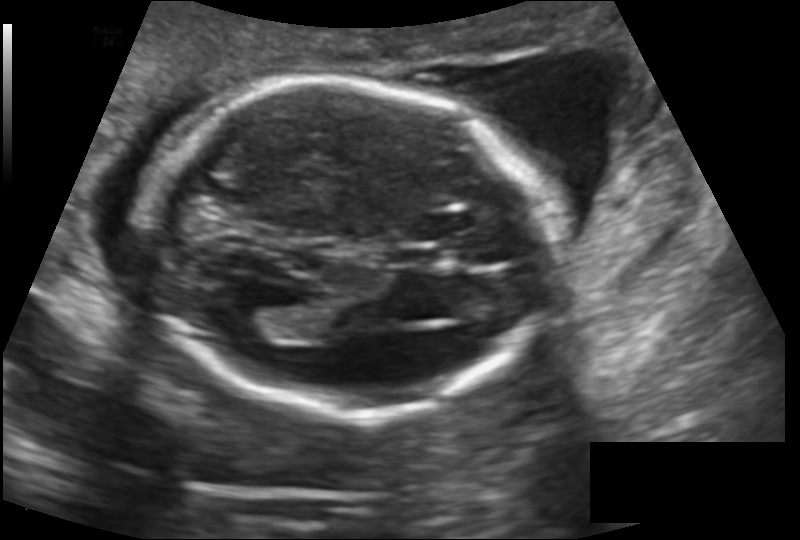
In this fetal head ultrasound, give the bounding box of the cavum septum pellucidum. Image width: 116.4 mm.

[387,247,444,267]